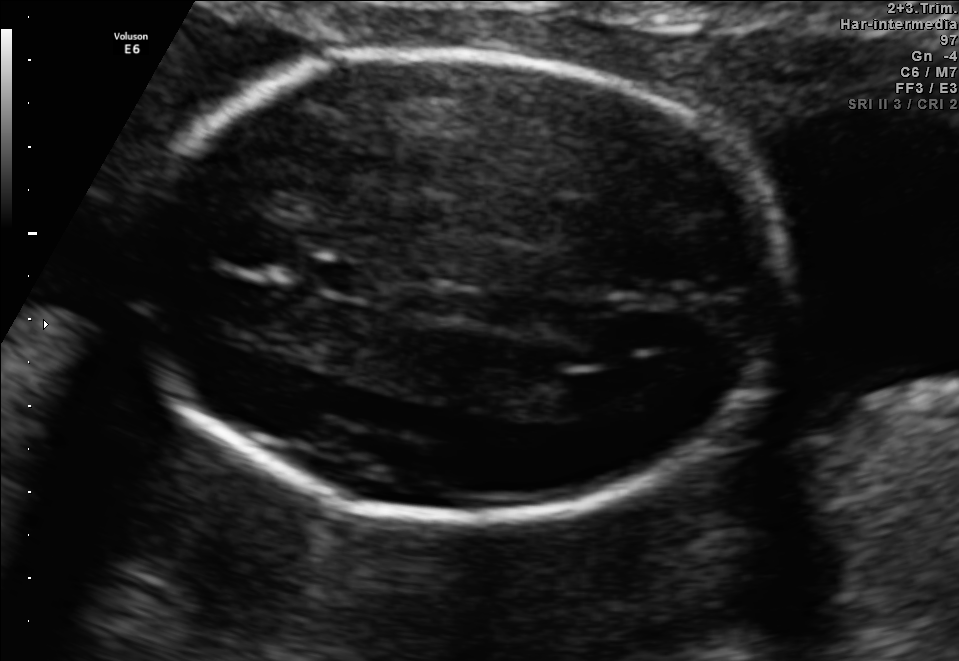
Fetal brain, trans-ventricular plane. Where is the fetal head?

Head bounding box: [118,46,805,531]